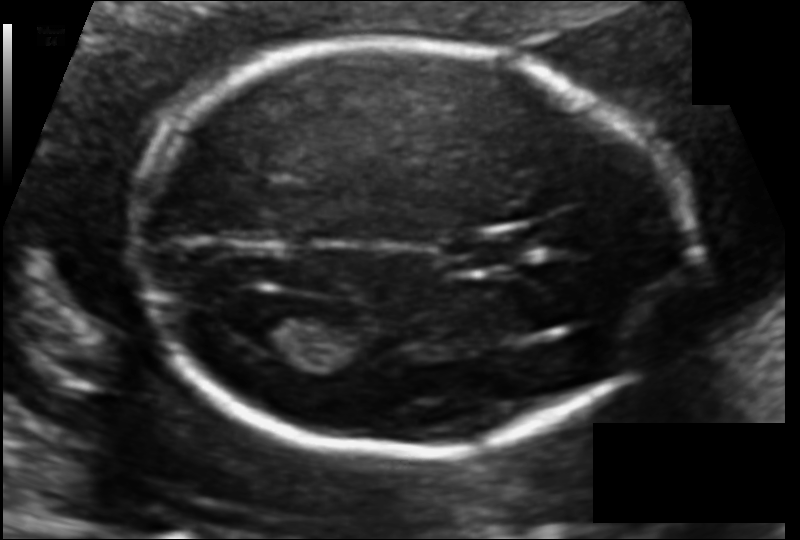
Estimate the fetal head circumference from this 2D ultrasound.

Head circumference: 166.4 mm (image width 84.8 mm).